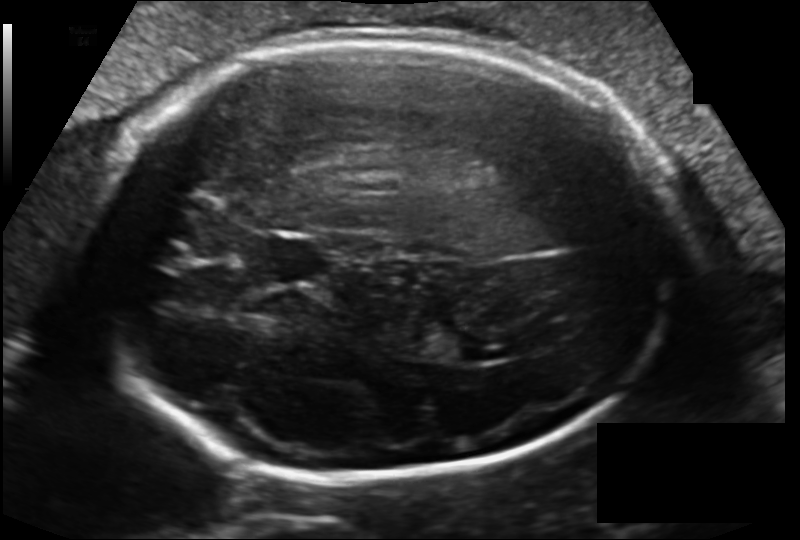
In this fetal head ultrasound, give the bounding box of the cavum septum pellucidum. Image width: 129.6 mm.

[246,230,331,288]